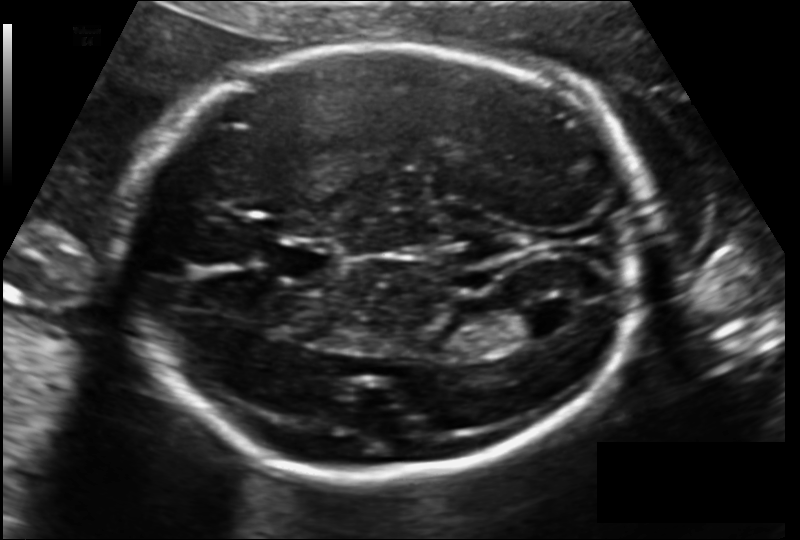
Fetal head ultrasound. Image width: 118.5 mm. Locate the cavum septum pellucidum.

CSP: [274,244,340,281]